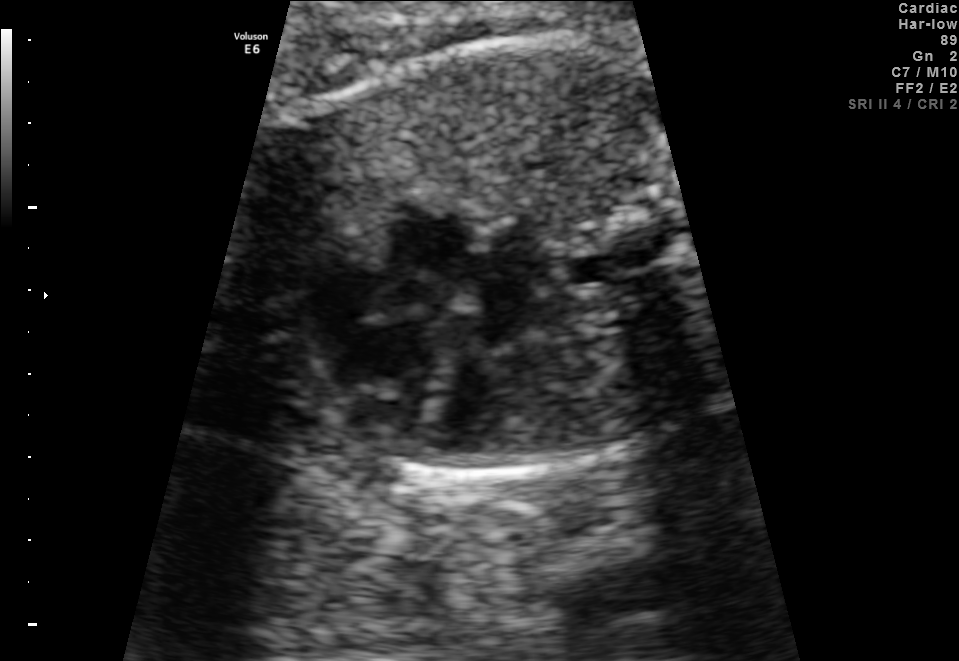
This is a 2D ultrasound frame. Does it show fetal abdomen, fetal brain, fetal femur, fetal thorax, maternal cervix, or other? If it's fetal brain and one of the three standard brain planes (trans-thalamic, trans-cerebellum, trans-ventricular), name which.

Fetal thorax